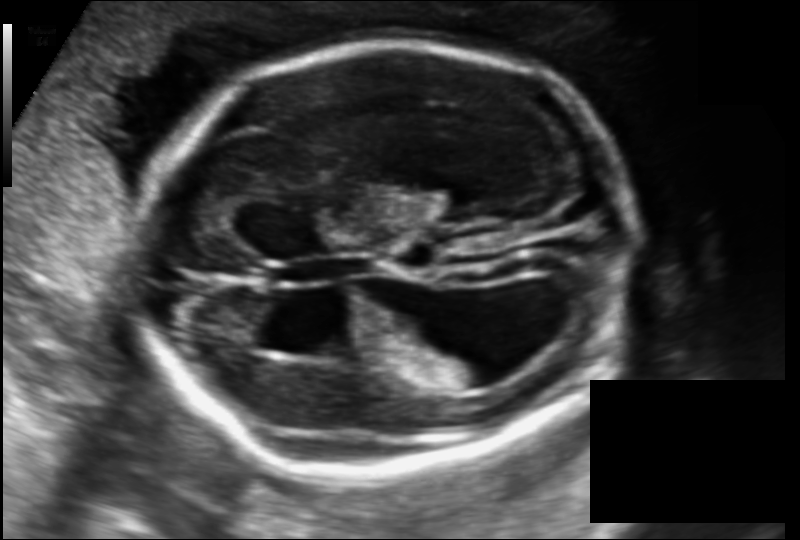
Fetal head ultrasound. Image width: 112.8 mm. Locate the fetal head.

Head: [133,44,635,466]